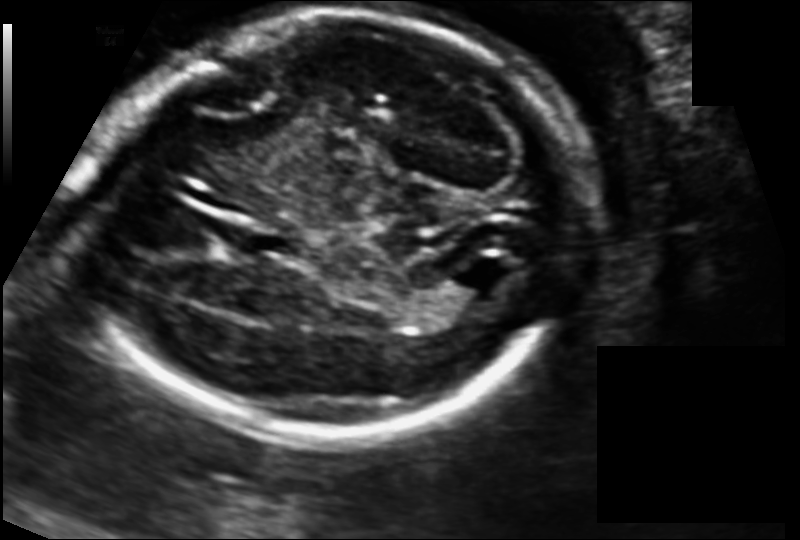
Fetal head ultrasound. Image width: 100.4 mm. Locate the fetal head.

Head: [98,11,582,440]